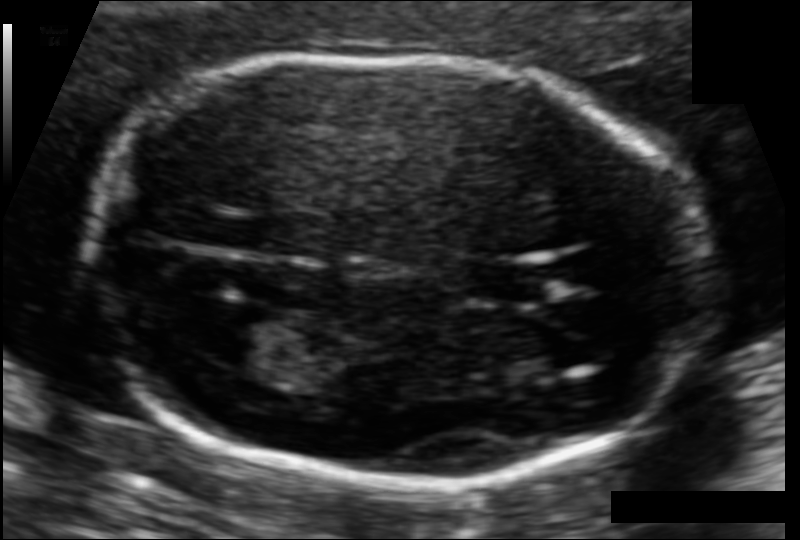
Estimate the fetal head circumference from this 2D ultrasound. Image width: 73.9 mm.

Head circumference: 158.5 mm.